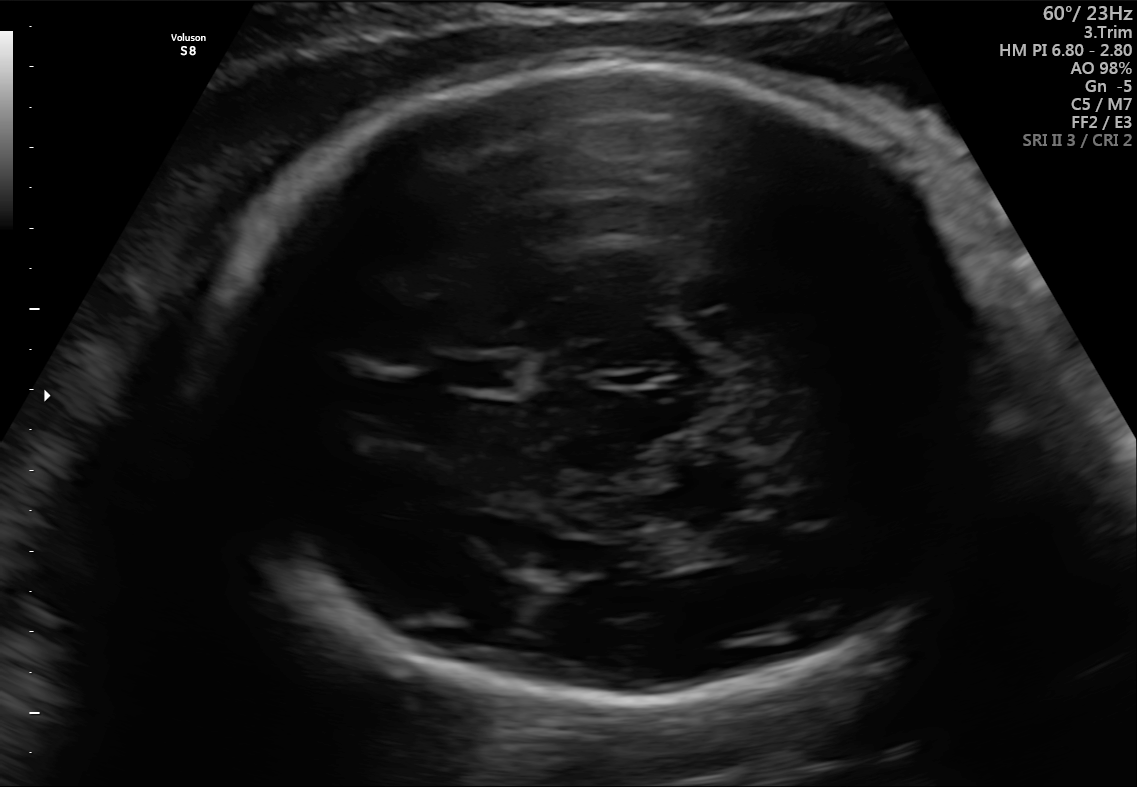
Fetal brain, trans-thalamic plane. Where is the lateral ventricle?

Lateral ventricle bounding box: [671,506,777,571]